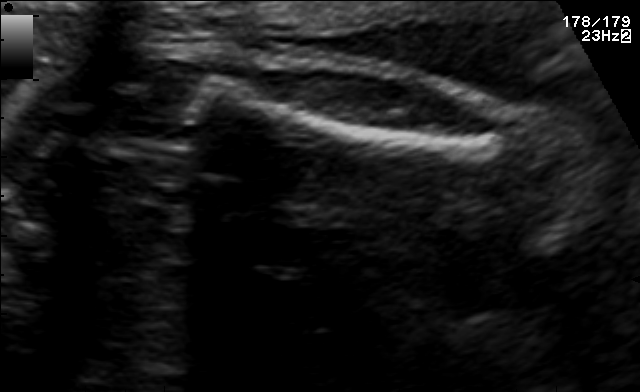
Classify this ultrasound image as one of these — fetal abdomen, fetal brain, fetal femur, fetal thorax, maternal cervix, or other. If it's fetal brain and one of the three standard brain planes (trans-thalamic, trans-cerebellum, trans-ventricular), name which.

Fetal femur